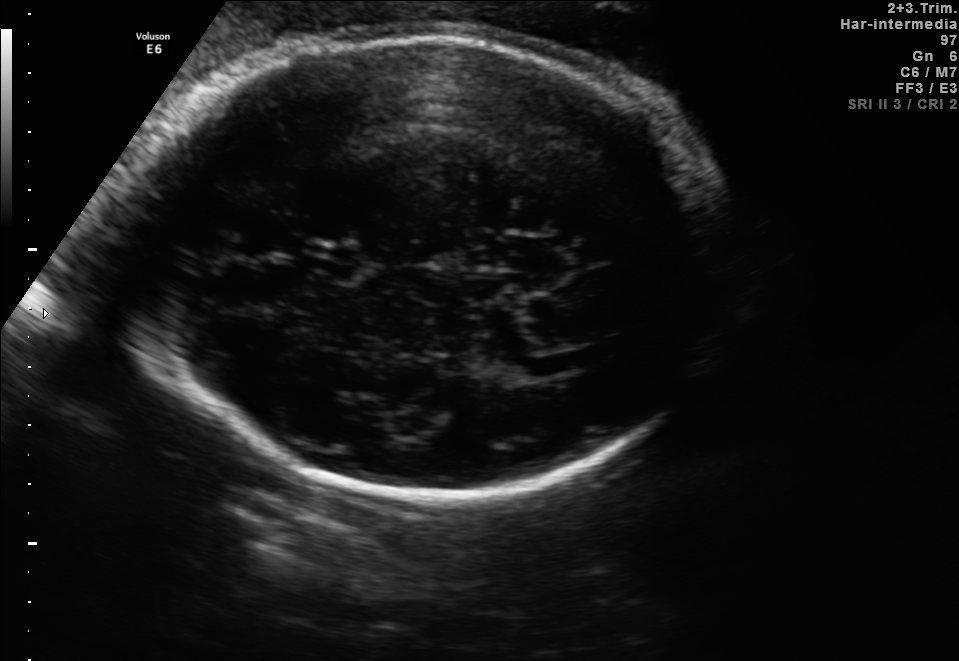
Fetal brain, trans-thalamic plane. Where is the fetal head?

Head bounding box: [134,35,733,490]